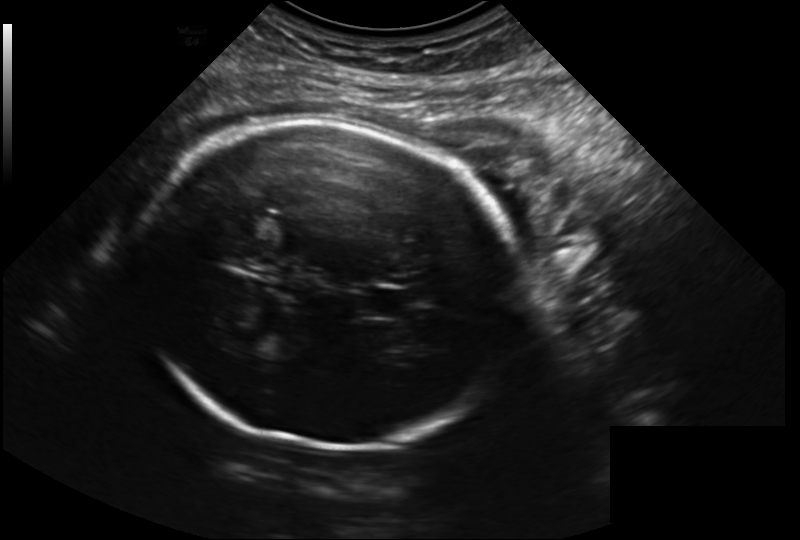
Estimate the fetal head circumference from this 2D ultrasound. Image width: 178.0 mm.

Head circumference: 254.6 mm.